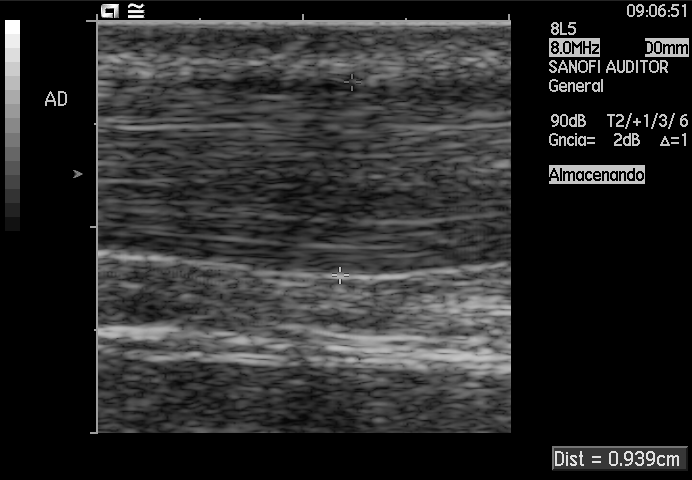
This is a 2D ultrasound frame. Does it show fetal abdomen, fetal brain, fetal femur, fetal thorax, maternal cervix, or other? If it's fetal brain and one of the three standard brain planes (trans-thalamic, trans-cerebellum, trans-ventricular), name which.

Other